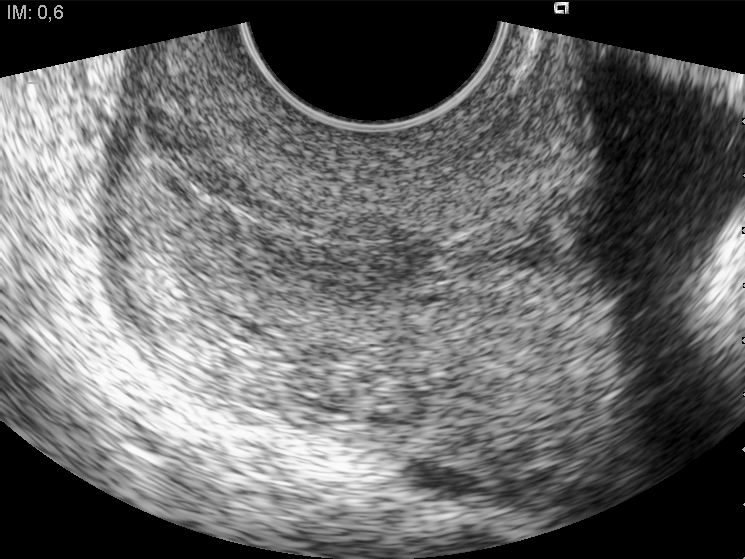
Classify this ultrasound image as one of these — fetal abdomen, fetal brain, fetal femur, fetal thorax, maternal cervix, or other. If it's fetal brain and one of the three standard brain planes (trans-thalamic, trans-cerebellum, trans-ventricular), name which.

Maternal cervix